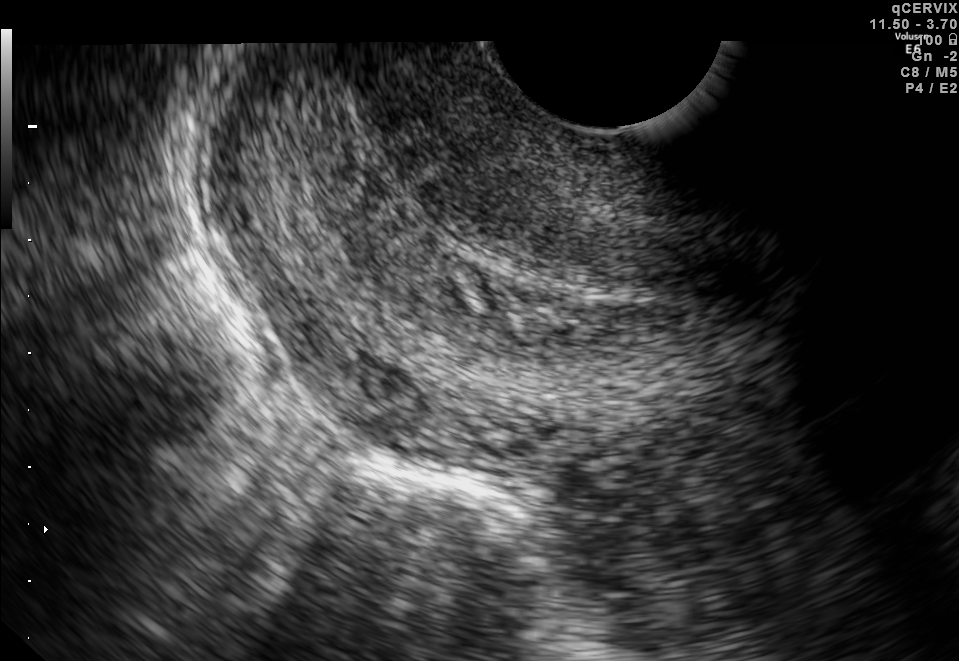
Which standard ultrasound plane is shown: fetal abdomen, fetal brain, fetal femur, fetal thorax, maternal cervix, or other? If it's fetal brain and one of the three standard brain planes (trans-thalamic, trans-cerebellum, trans-ventricular), name which.

Maternal cervix